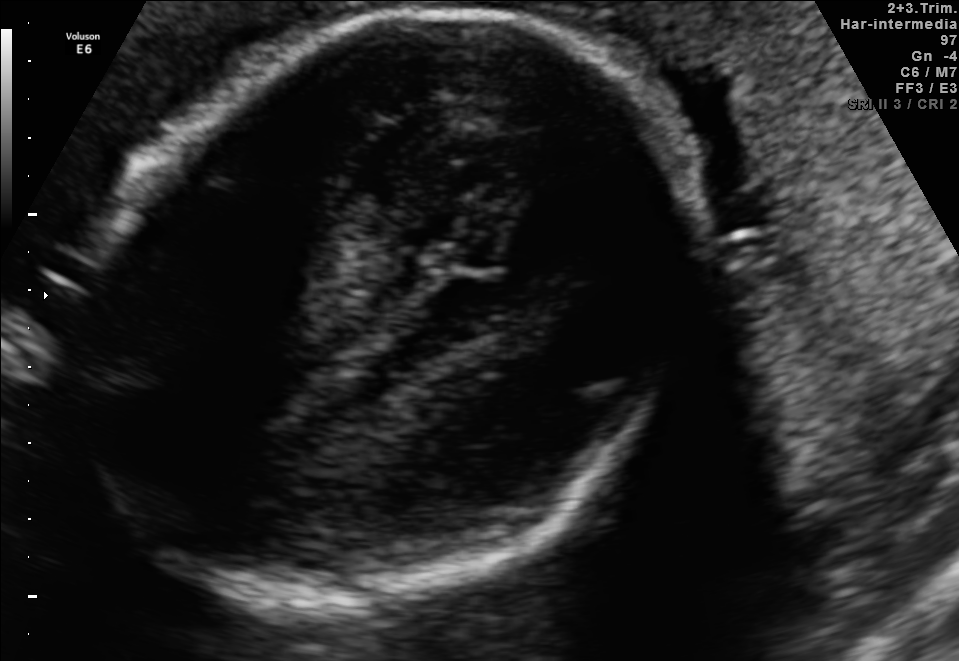
Fetal brain, trans-thalamic plane. Give [x1,y1,x2,y2] bounding boxes for each visible structure among: fetal head, CSP, LV.

Head: [80,9,683,612]